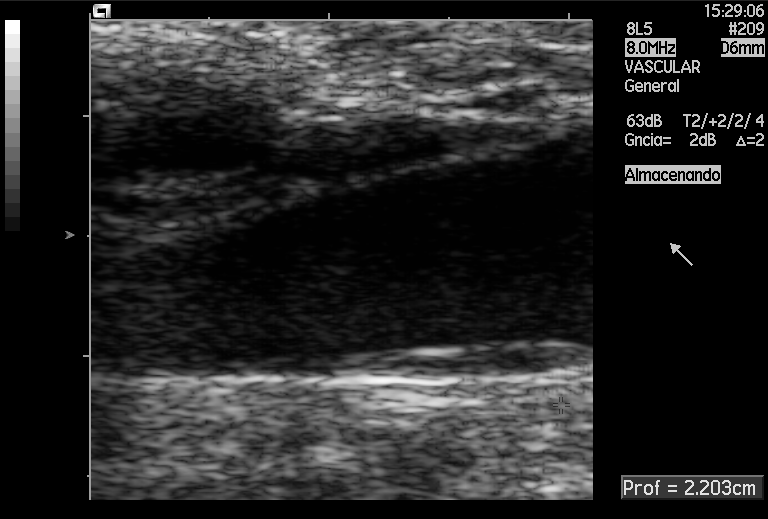
Classify this ultrasound image as one of these — fetal abdomen, fetal brain, fetal femur, fetal thorax, maternal cervix, or other. If it's fetal brain and one of the three standard brain planes (trans-thalamic, trans-cerebellum, trans-ventricular), name which.

Other